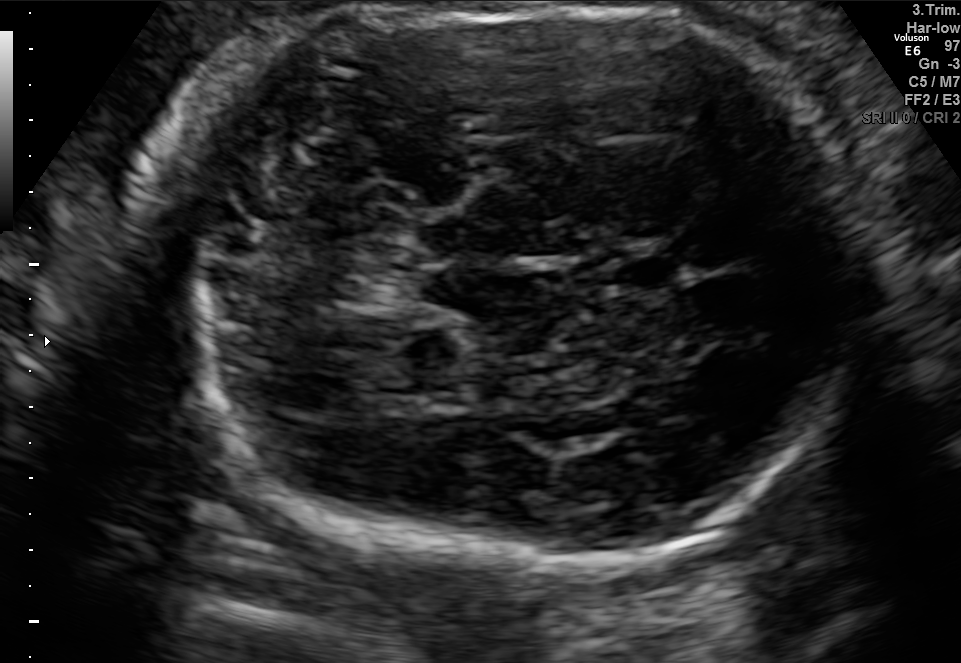
In this fetal brain, trans-cerebellum plane, give bounding boxes for the head outline, cavum septum pellucidum (CSP), and lateral ventricle (LV), where visible.

Head: [160,8,879,563]
CSP: [601,242,693,305]